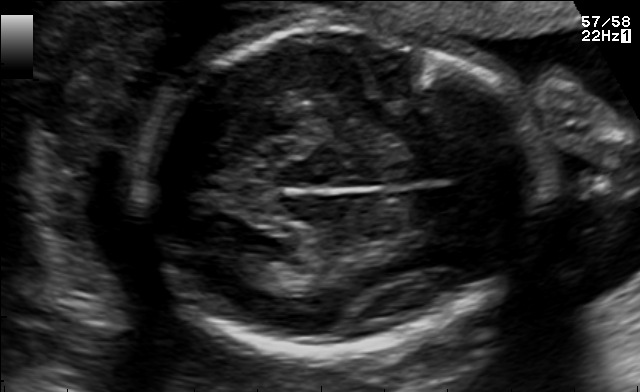
In this fetal brain, trans-thalamic plane, give the bounding box of the fetal head.

[143,24,522,353]